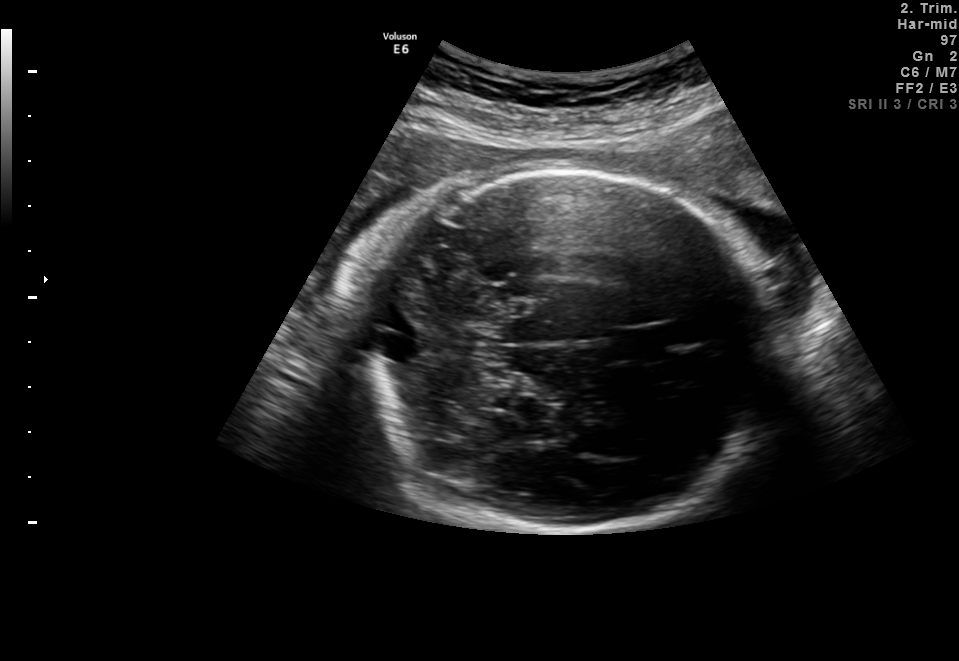
In this fetal brain, trans-cerebellum plane, give bounding boxes for the head outline, cavum septum pellucidum (CSP), and lateral ventricle (LV), where visible.

Head: [358,170,775,535]